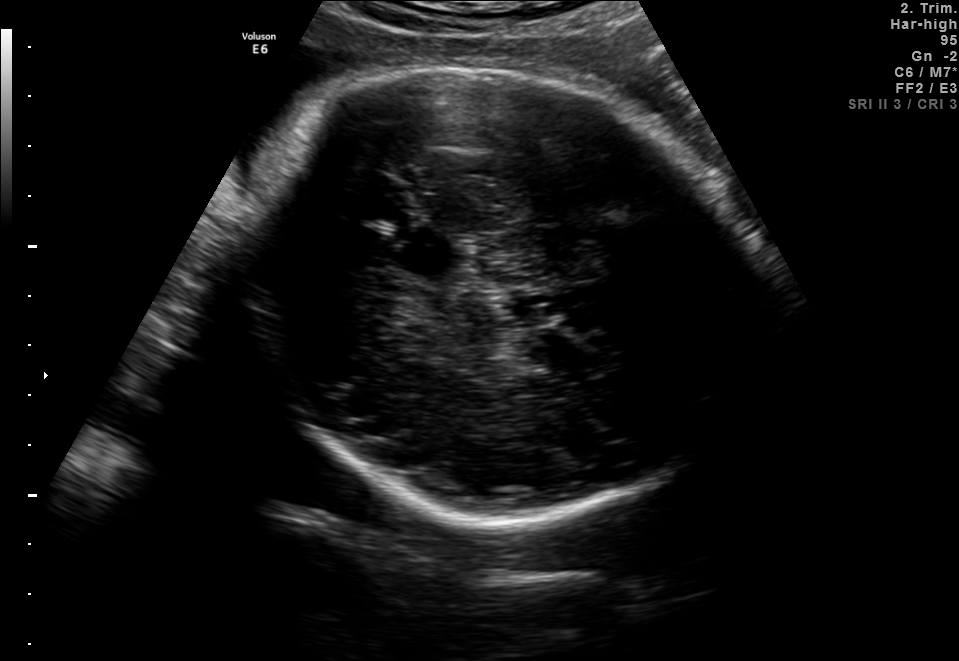
In this fetal brain, trans-thalamic plane, give bounding boxes for the head outline, cavum septum pellucidum (CSP), and lateral ventricle (LV), where visible.

Head: [227,65,764,522]